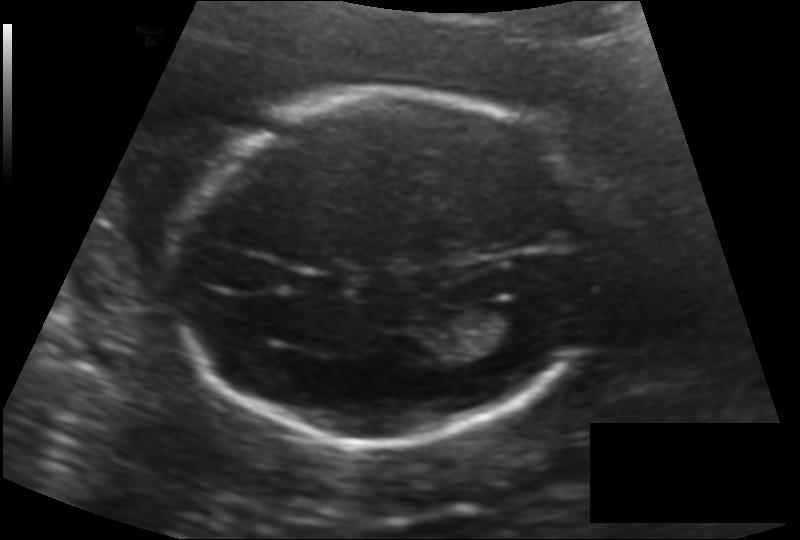
In this fetal head ultrasound, give bounding boxes for the head outline, cavum septum pellucidum (CSP), and lateral ventricle (LV), where visible. Image width: 112.2 mm.

Head: [169,91,594,445]
CSP: [295,273,347,295]
Lateral ventricle: [473,303,547,357]